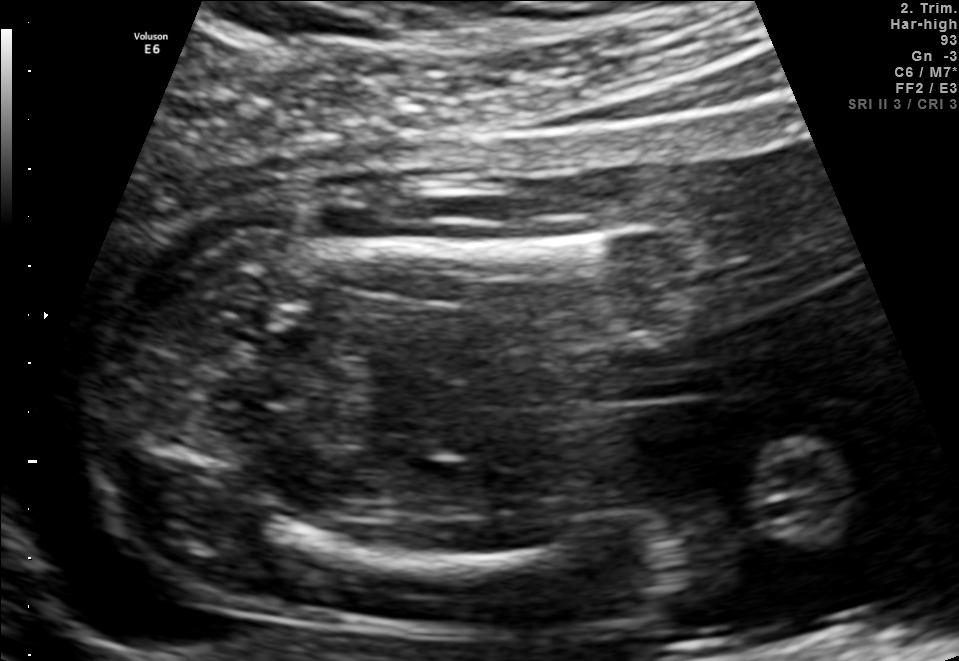
Identify the standard plane in this ultrasound image: fetal abdomen, fetal brain, fetal femur, fetal thorax, maternal cervix, or other. If it's fetal brain and one of the three standard brain planes (trans-thalamic, trans-cerebellum, trans-ventricular), name which.

Fetal femur